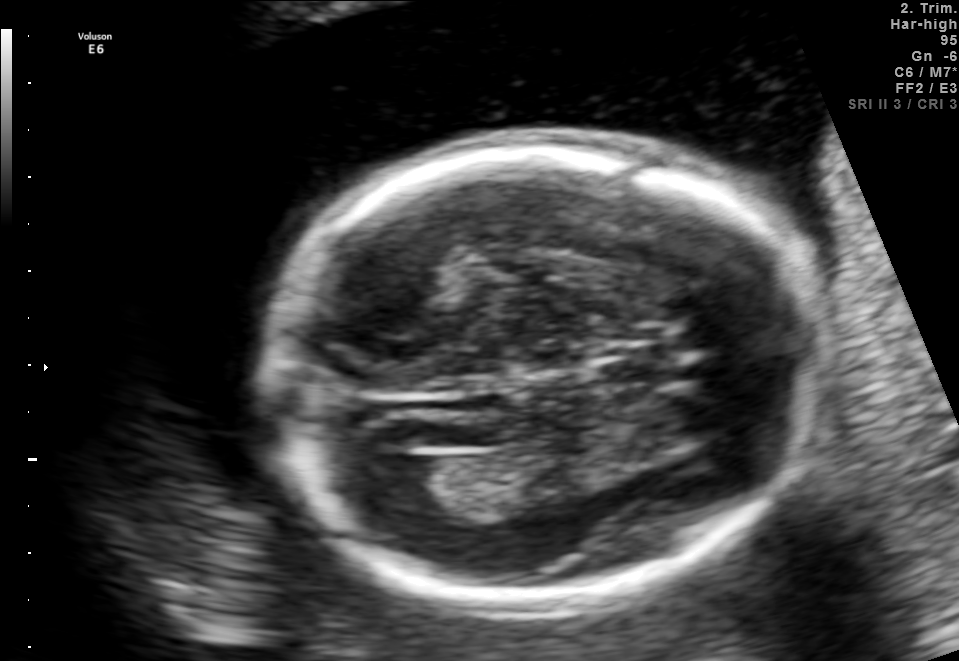
In this fetal brain, trans-ventricular plane, give the bounding box of the fetal head.

[248,128,841,617]